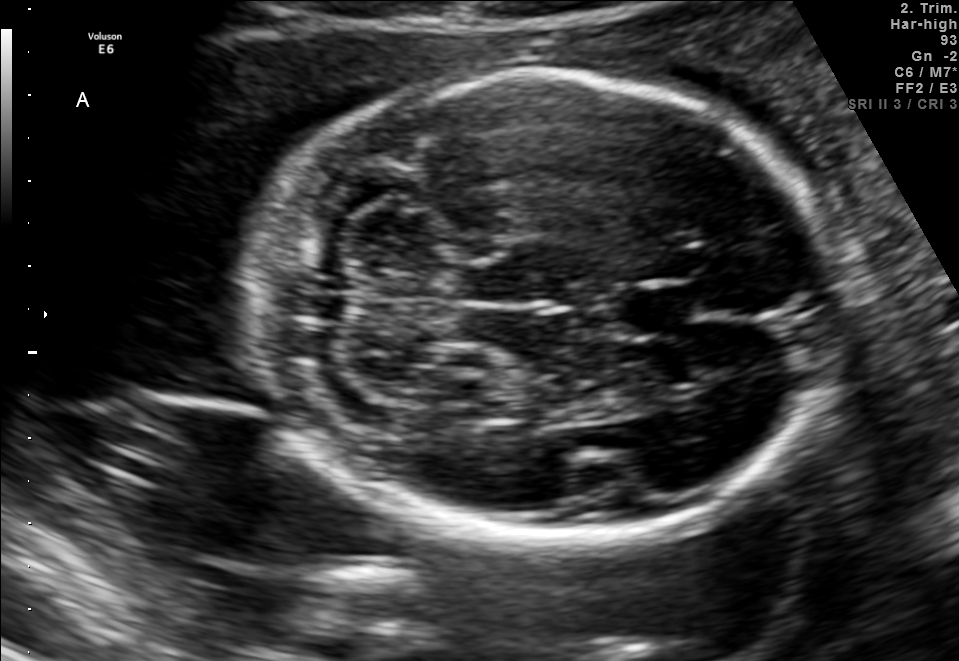
Fetal brain, trans-cerebellum plane. Where is the fetal head?

Head bounding box: [257,74,836,541]